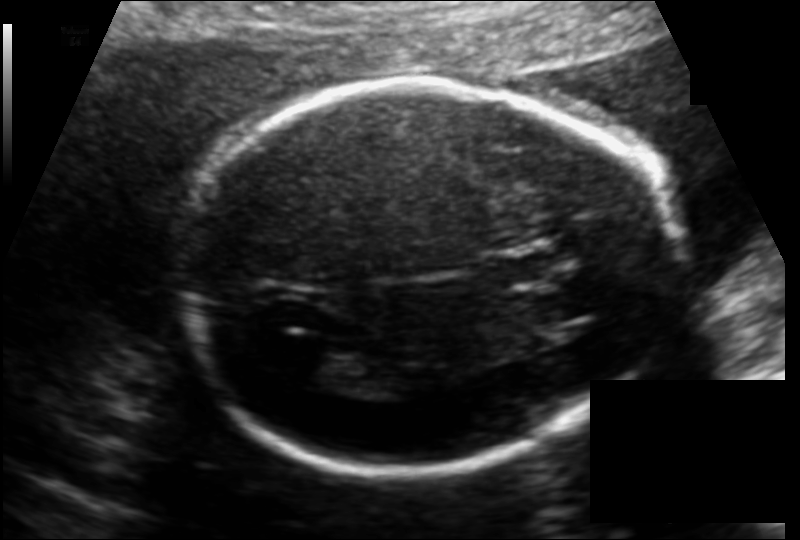
Estimate the fetal head circumference from this 2D ultrasound. Image width: 104.3 mm.

Head circumference: 189.0 mm.